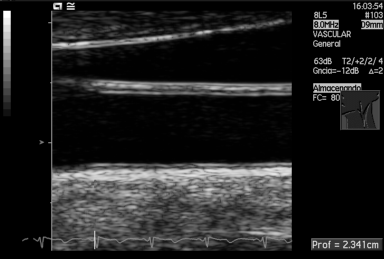
Identify the standard plane in this ultrasound image: fetal abdomen, fetal brain, fetal femur, fetal thorax, maternal cervix, or other. If it's fetal brain and one of the three standard brain planes (trans-thalamic, trans-cerebellum, trans-ventricular), name which.

Other